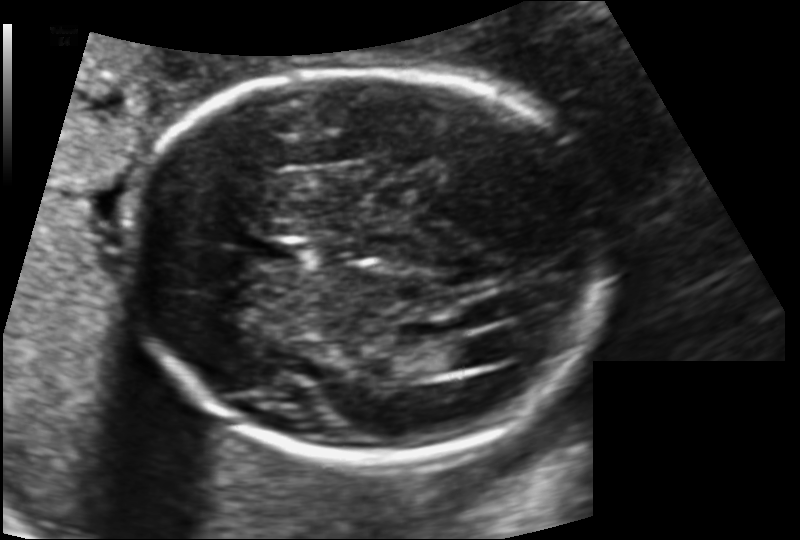
Estimate the fetal head circumference from this 2D ultrasound. Image width: 107.8 mm.

Head circumference: 189.4 mm.